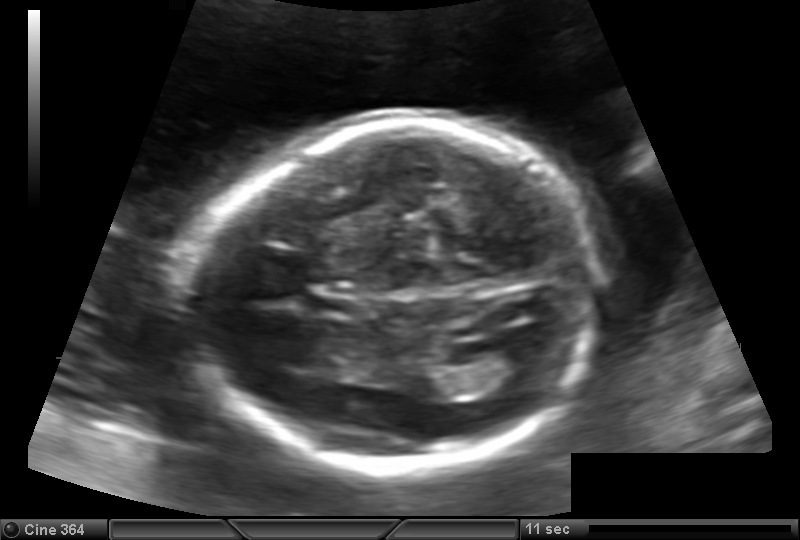
Estimate the fetal head circumference from this 2D ultrasound.

Head circumference: 178.3 mm (image width 115.2 mm).